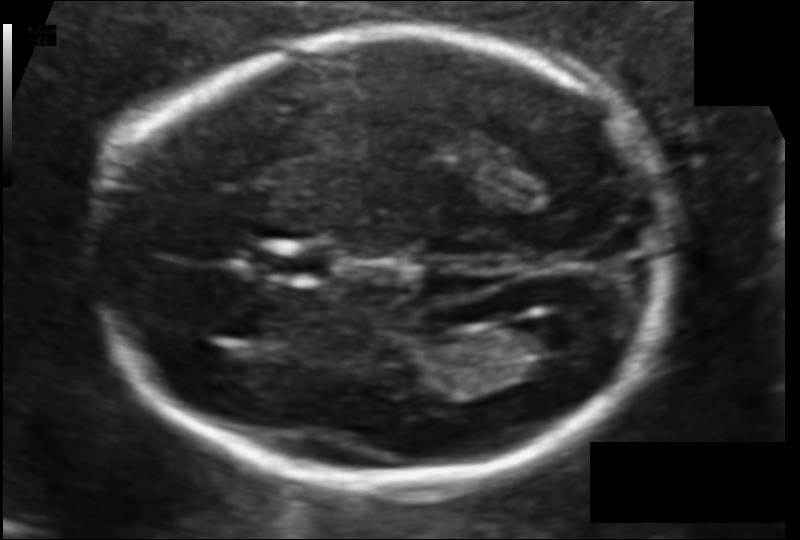
In this fetal head ultrasound, give the bounding box of the cavum septum pellucidum. Image width: 85.0 mm.

[251,245,329,284]